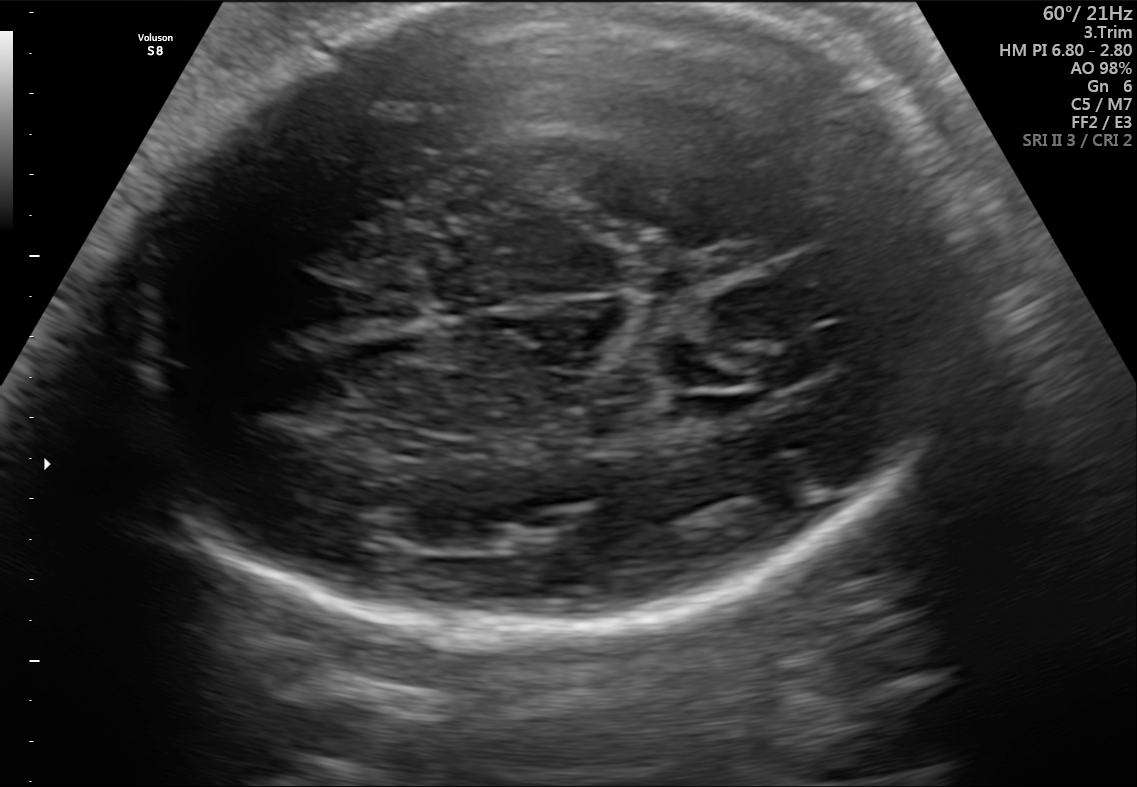
In this fetal brain, trans-ventricular plane, give the bounding box of the fetal head.

[98,4,986,638]